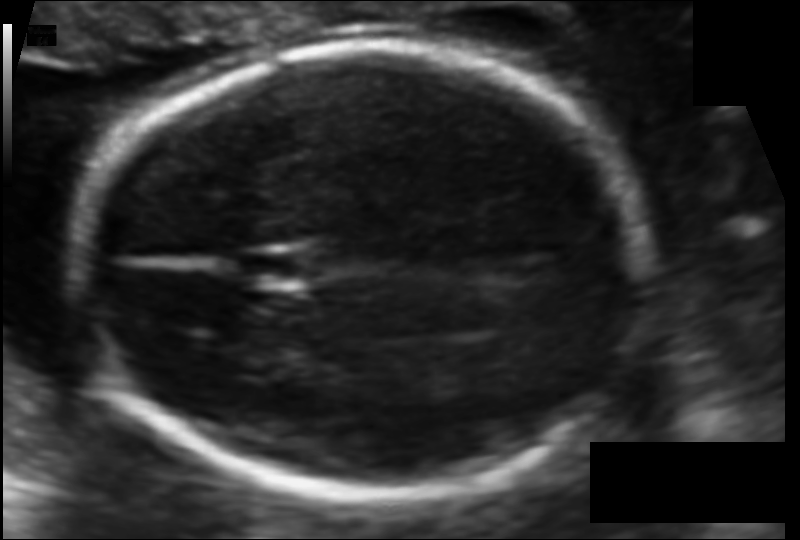
In this fetal head ultrasound, give the bounding box of the cavum septum pellucidum. Image width: 84.8 mm.

[235,248,308,290]